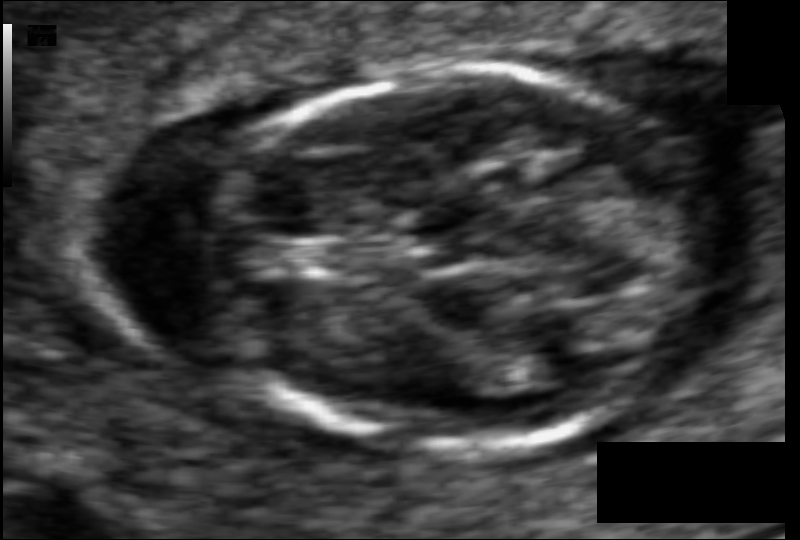
Measure the fetal head circumference shown in this ultrasound image. Image width: 46.1 mm.

Head circumference: 82.5 mm.